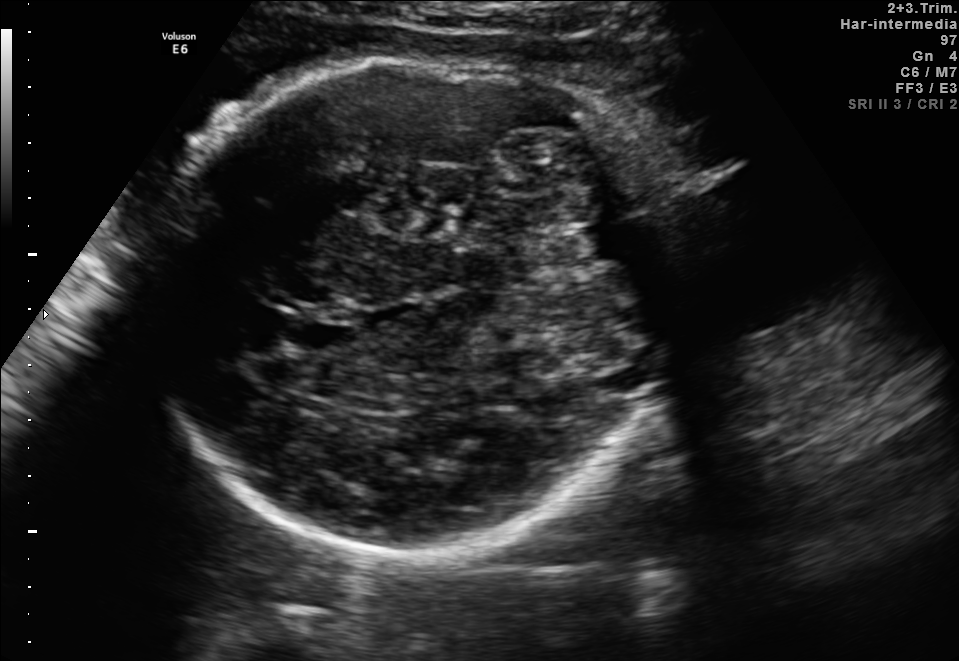
Fetal brain, trans-thalamic plane. Give [x1,y1,x2,y2] bounding boxes for each visible structure among: fetal head, CSP, LV.

Head: [131,61,672,558]
CSP: [288,314,357,350]